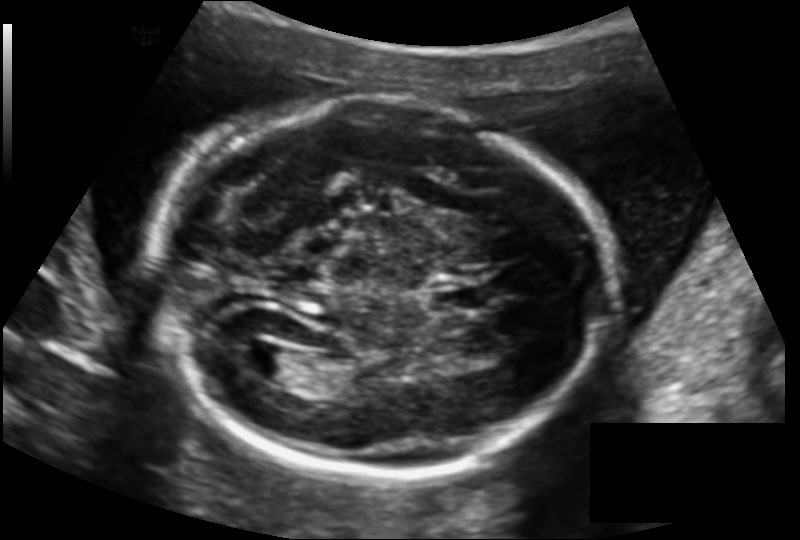
In this fetal head ultrasound, give the bounding box of the cavum septum pellucidum. Image width: 116.1 mm.

[433,284,485,312]